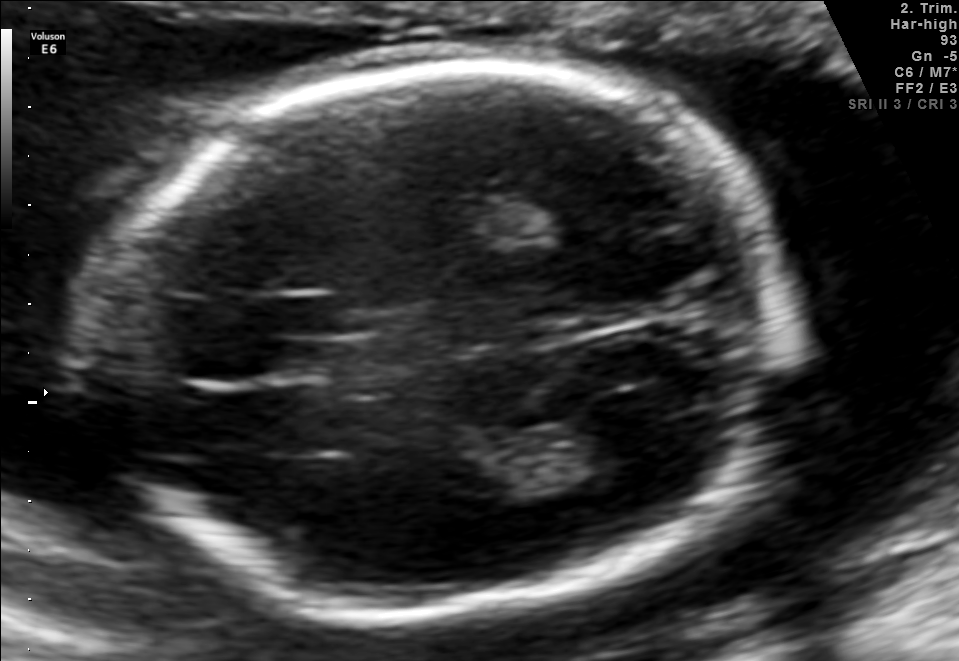
Fetal brain, trans-thalamic plane. Locate the cavum septum pellucidum.

CSP: [191,338,277,378]